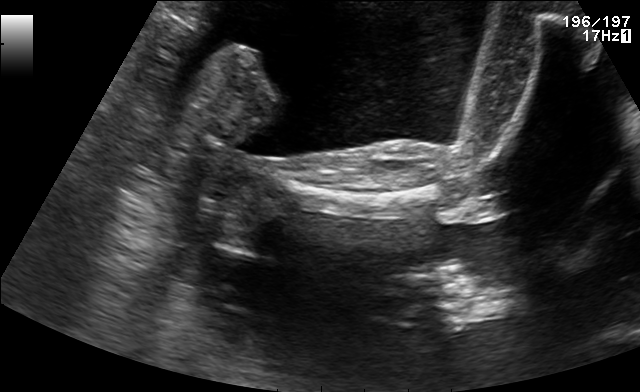
This is a 2D ultrasound frame. Does it show fetal abdomen, fetal brain, fetal femur, fetal thorax, maternal cervix, or other? If it's fetal brain and one of the three standard brain planes (trans-thalamic, trans-cerebellum, trans-ventricular), name which.

Fetal femur